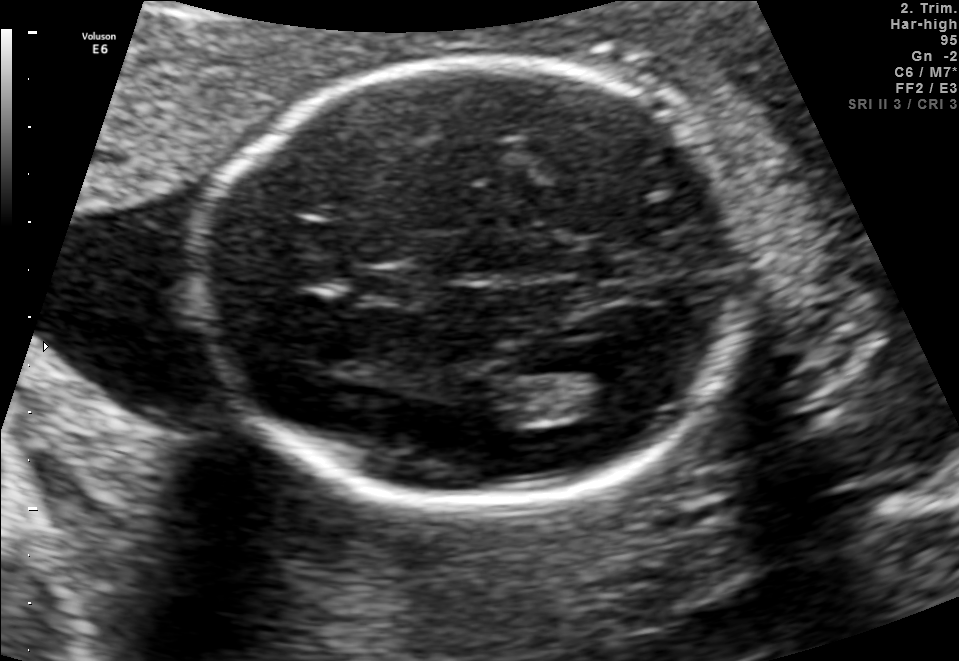
Fetal brain, trans-thalamic plane. Where is the cavum septum pellucidum?

CSP bounding box: [351,268,420,303]